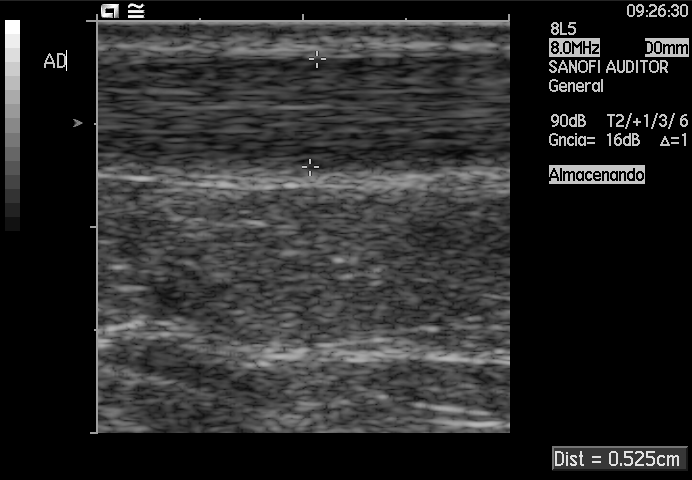
Which standard ultrasound plane is shown: fetal abdomen, fetal brain, fetal femur, fetal thorax, maternal cervix, or other? If it's fetal brain and one of the three standard brain planes (trans-thalamic, trans-cerebellum, trans-ventricular), name which.

Other